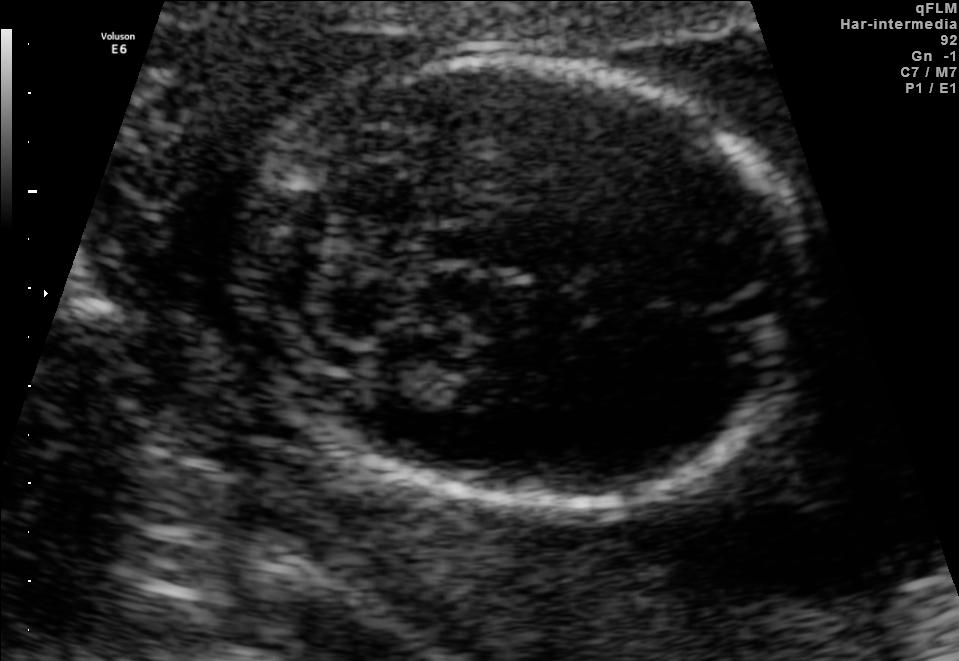
Fetal brain, trans-cerebellum plane. Locate the fetal head.

Head: [245,58,810,511]